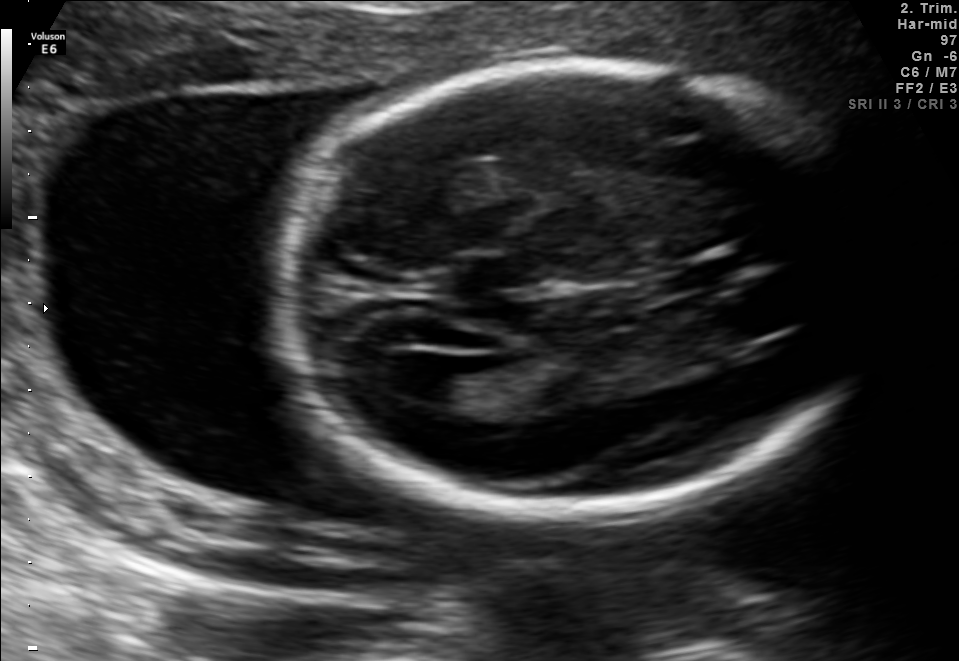
Fetal brain, trans-ventricular plane. Locate the fetal head and, if visible, the cavum septum pellucidum (CSP) and lateral ventricle (LV). Give bounding boxes as [x1,y1,x2,y2].

Head: [264,53,891,526]
CSP: [663,256,735,295]
Lateral ventricle: [379,348,463,404]